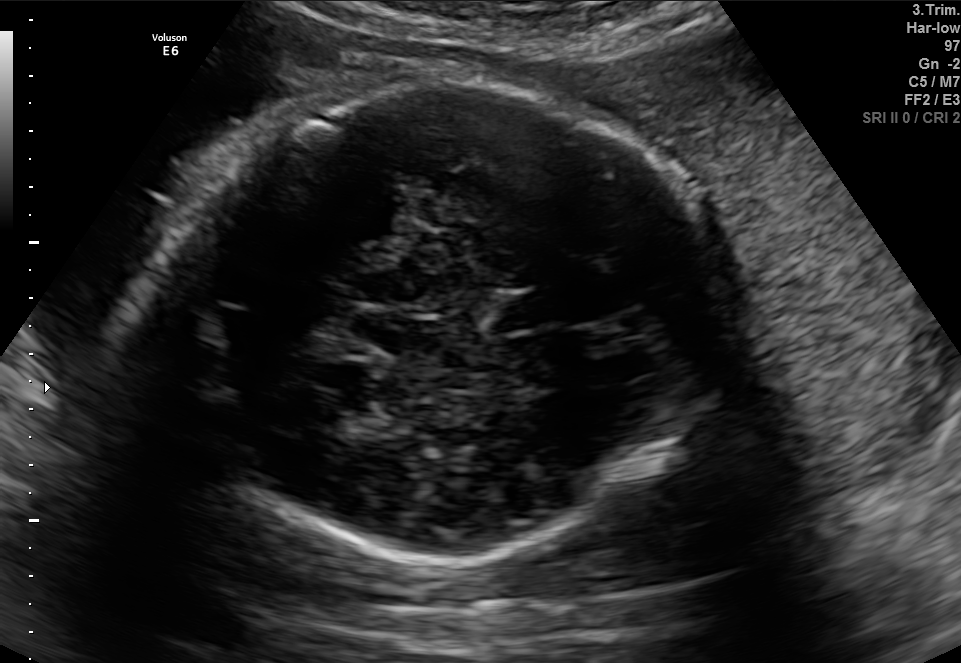
Fetal brain, trans-thalamic plane. Locate the fetal head and, if visible, the cavum septum pellucidum (CSP) and lateral ventricle (LV). Give bounding boxes as [x1,y1,x2,y2].

Head: [168,79,714,560]